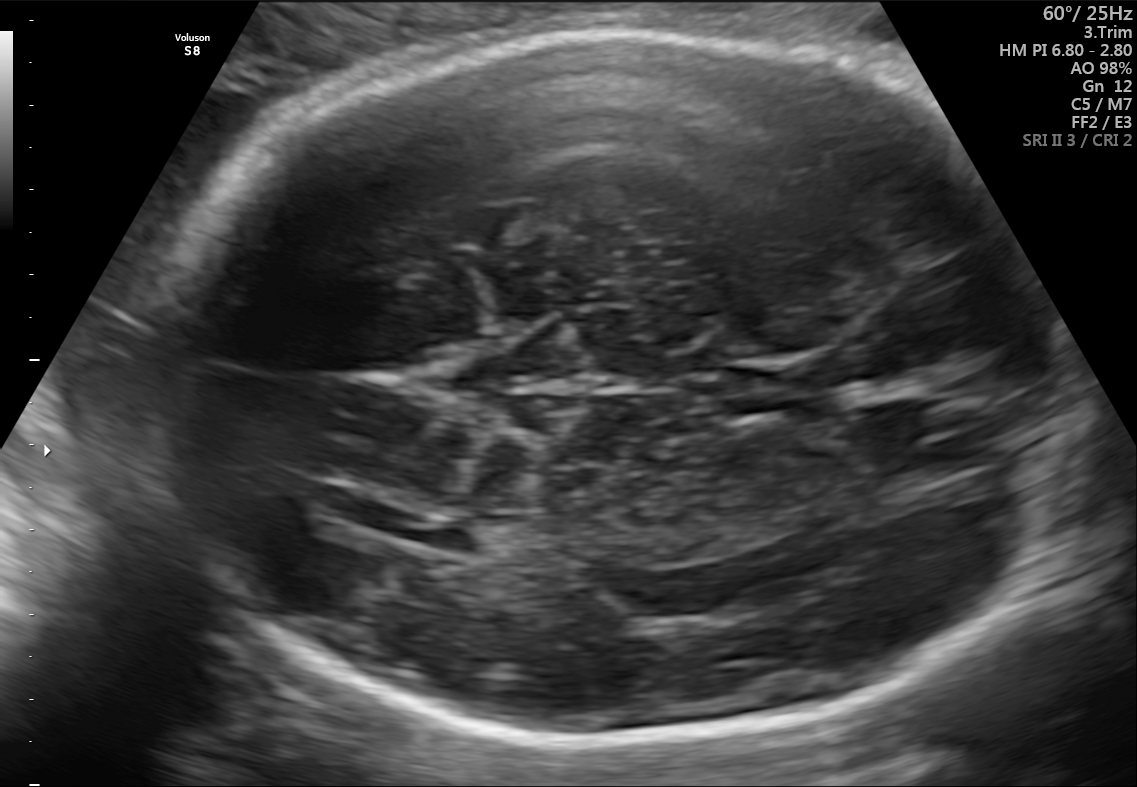
Fetal brain, trans-ventricular plane. Locate the cavum septum pellucidum.

CSP: [731,369,805,416]